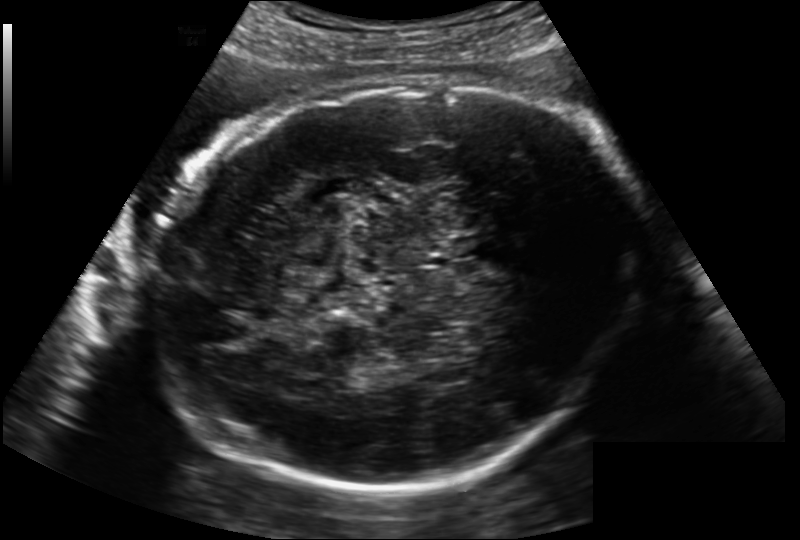
Fetal head ultrasound. Image width: 161.8 mm. Locate the fetal head.

Head: [157,70,640,498]